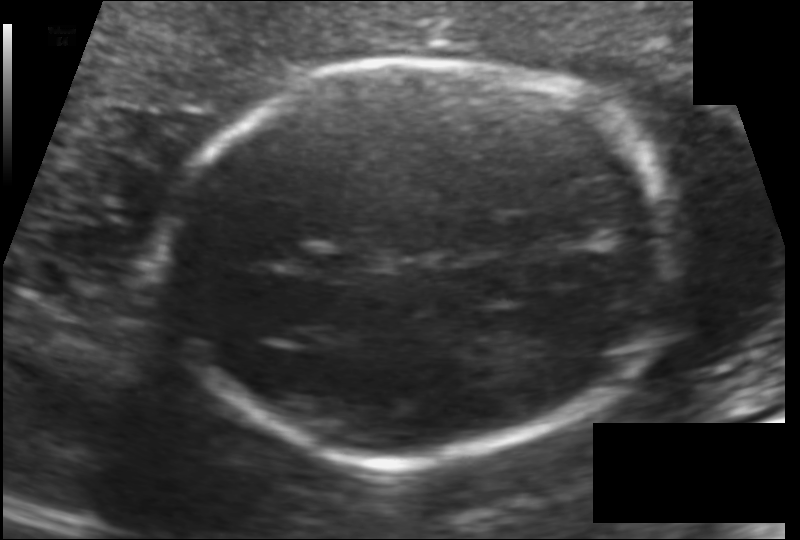
Fetal head ultrasound. Image width: 95.9 mm. Give [x1,y1,x2,y2] bounding boxes for each visible structure among: fetal head, CSP, LV.

Head: [170,61,672,461]